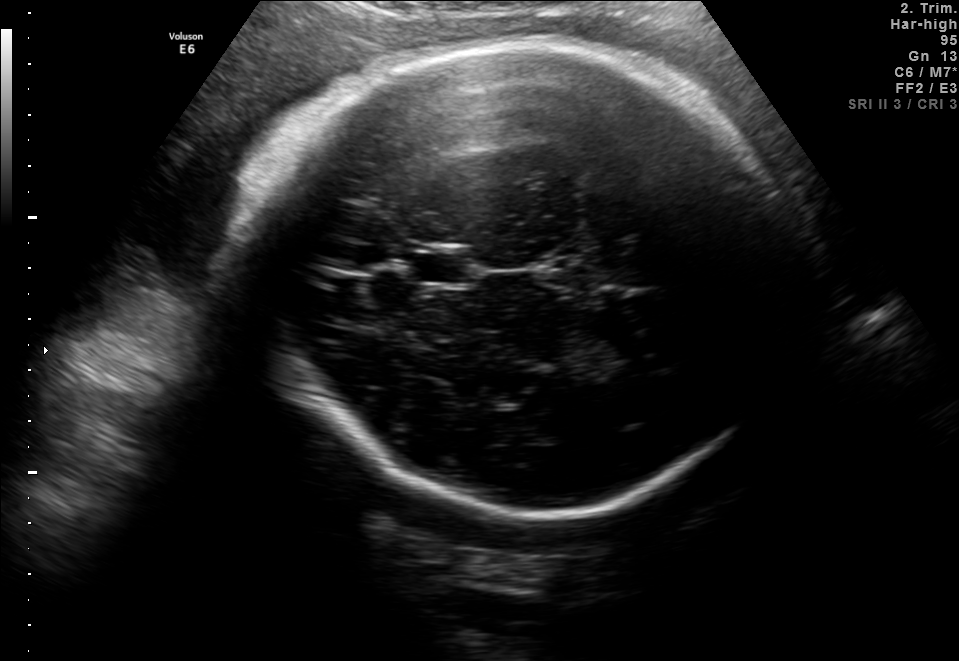
Fetal brain, trans-thalamic plane. Where is the cavum septum pellucidum?

CSP bounding box: [414,250,471,283]